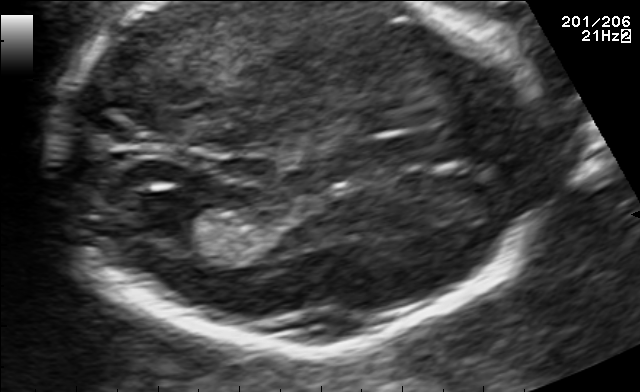
Fetal brain, trans-thalamic plane. Locate the cavum septum pellucidum.

CSP: [369,125,459,171]